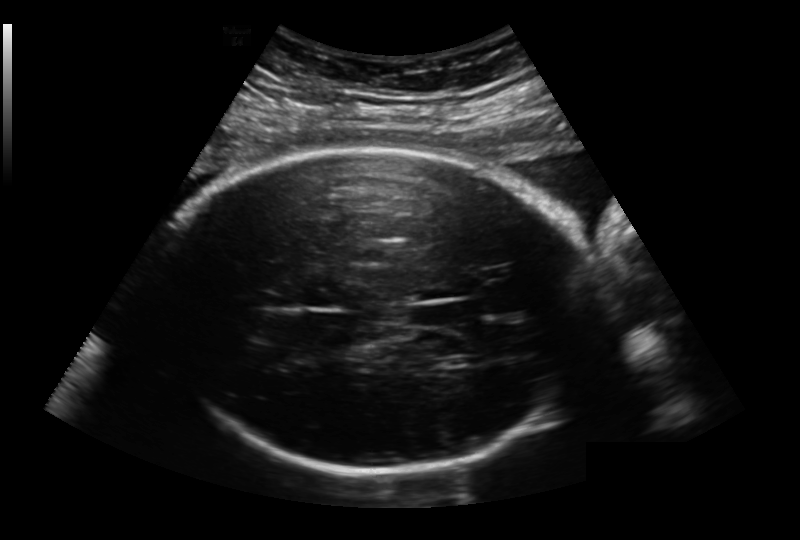
Measure the fetal head circumference shown in this ultrasound image. Image width: 188.7 mm.

Head circumference: 294.1 mm.